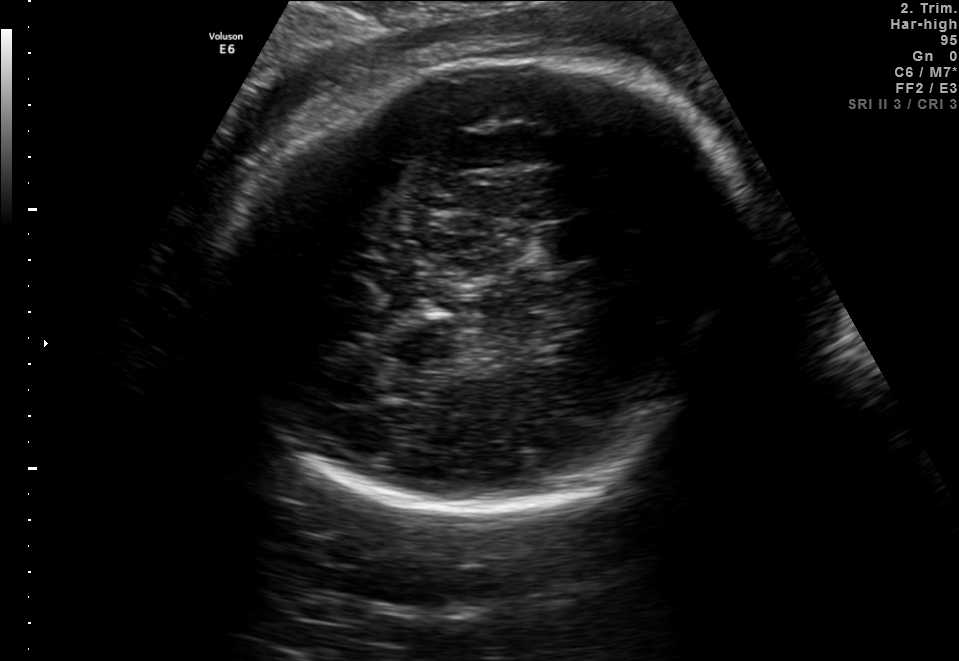
Fetal brain, trans-thalamic plane. Locate the fetal head and, if visible, the cavum septum pellucidum (CSP) and lateral ventricle (LV). Give bounding boxes as [x1,y1,x2,y2].

Head: [213,62,764,511]
CSP: [536,214,603,268]